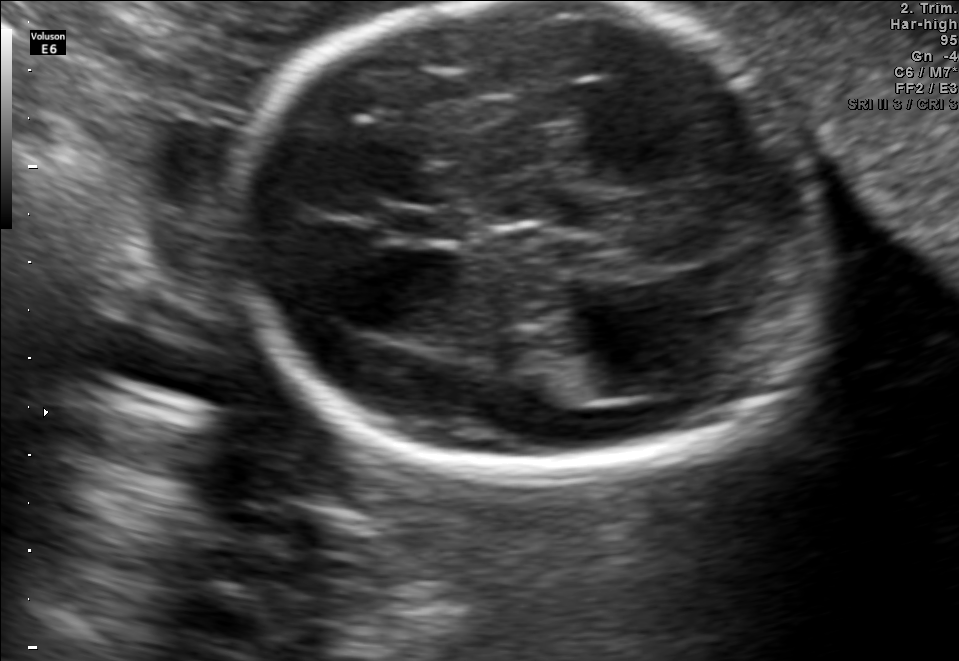
Fetal brain, trans-thalamic plane. Locate the fetal head.

Head: [230,2,823,479]